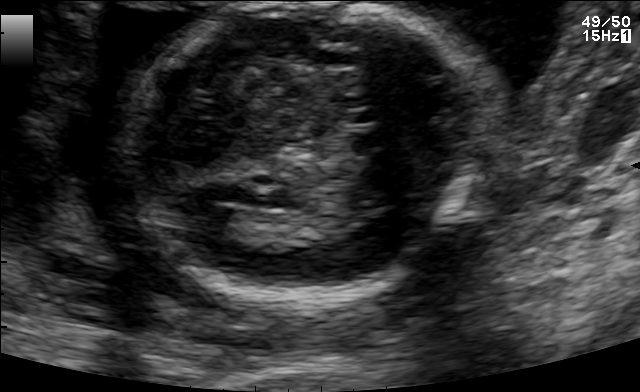
Fetal brain, trans-thalamic plane. Give [x1,y1,x2,y2] bounding boxes for each visible structure among: fetal head, CSP, LV.

Head: [133,2,467,302]
Lateral ventricle: [195,203,257,245]